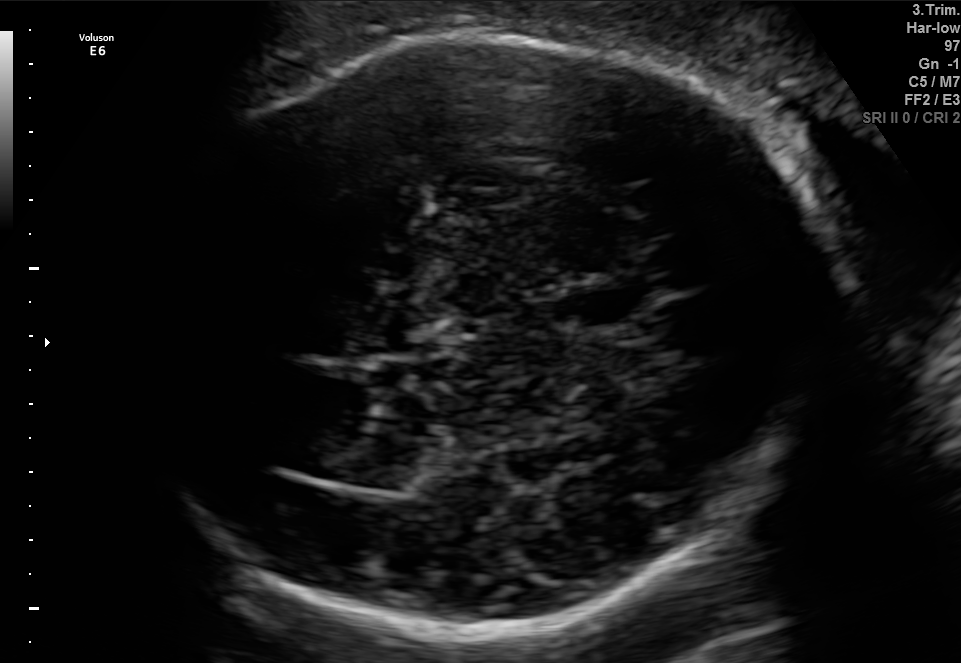
This is a 2D ultrasound frame. Does it show fetal abdomen, fetal brain, fetal femur, fetal thorax, maternal cervix, or other? If it's fetal brain and one of the three standard brain planes (trans-thalamic, trans-cerebellum, trans-ventricular), name which.

Fetal brain (trans-thalamic plane)